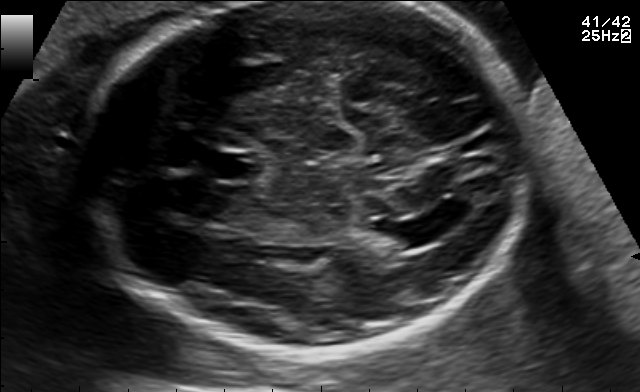
This is a 2D ultrasound frame. Does it show fetal abdomen, fetal brain, fetal femur, fetal thorax, maternal cervix, or other? If it's fetal brain and one of the three standard brain planes (trans-thalamic, trans-cerebellum, trans-ventricular), name which.

Fetal brain (trans-ventricular plane)